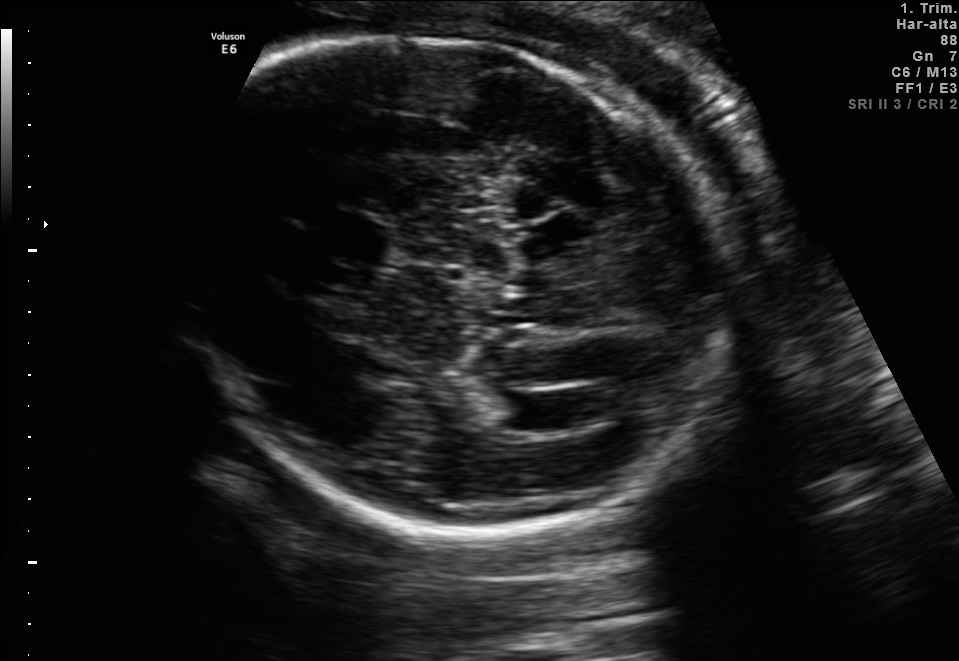
In this fetal brain, trans-ventricular plane, give bounding boxes for the head outline, cavum septum pellucidum (CSP), and lateral ventricle (LV), where visible.

Head: [155,28,758,545]
CSP: [336,213,398,267]
Lateral ventricle: [503,394,568,430]